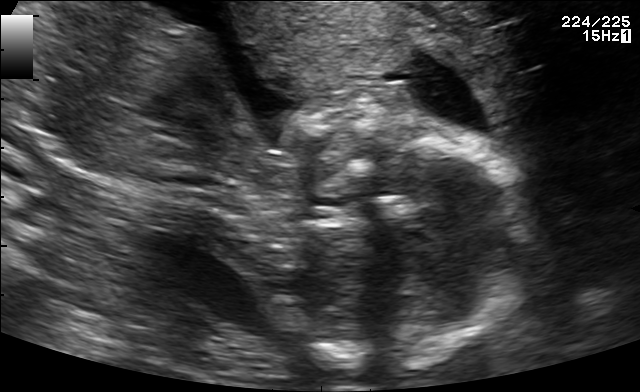
Classify this ultrasound image as one of these — fetal abdomen, fetal brain, fetal femur, fetal thorax, maternal cervix, or other. If it's fetal brain and one of the three standard brain planes (trans-thalamic, trans-cerebellum, trans-ventricular), name which.

Other